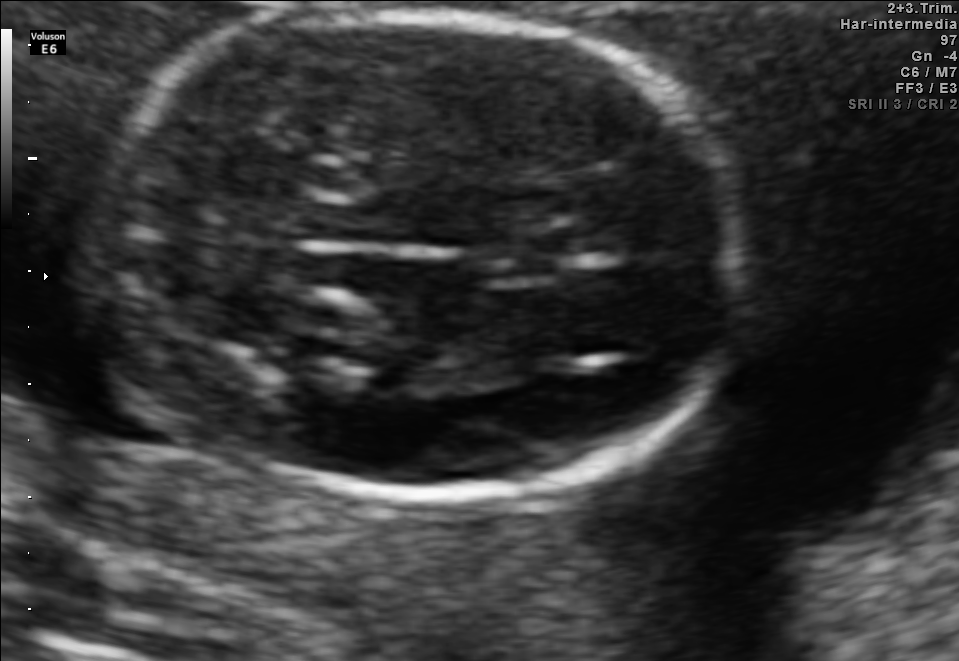
Fetal brain, trans-thalamic plane. Where is the cavum septum pellucidum?

CSP bounding box: [532,223,616,258]